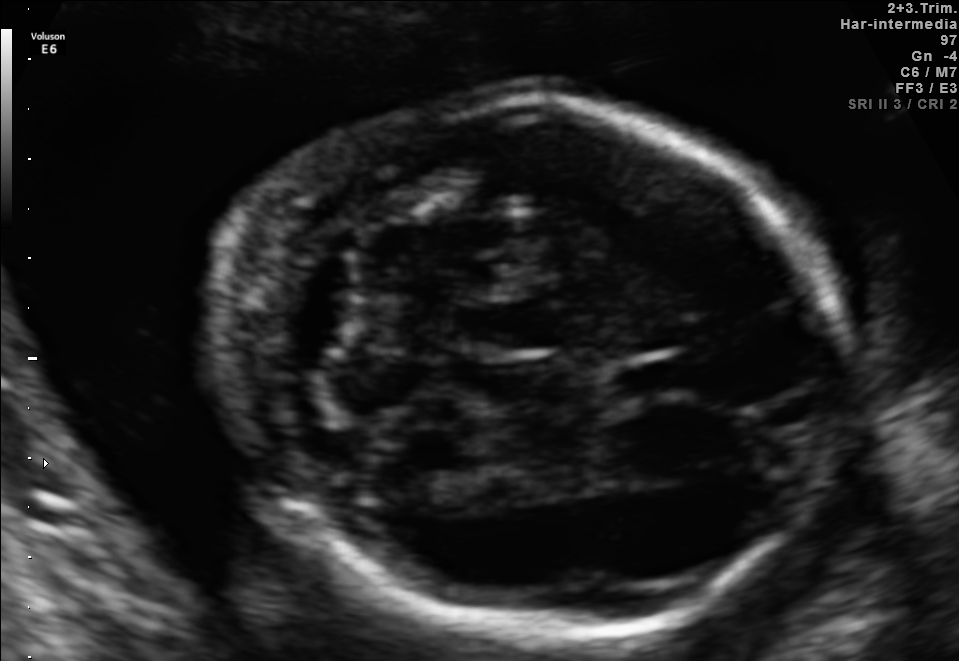
In this fetal brain, trans-cerebellum plane, give the bounding box of the fetal head.

[216,94,833,645]